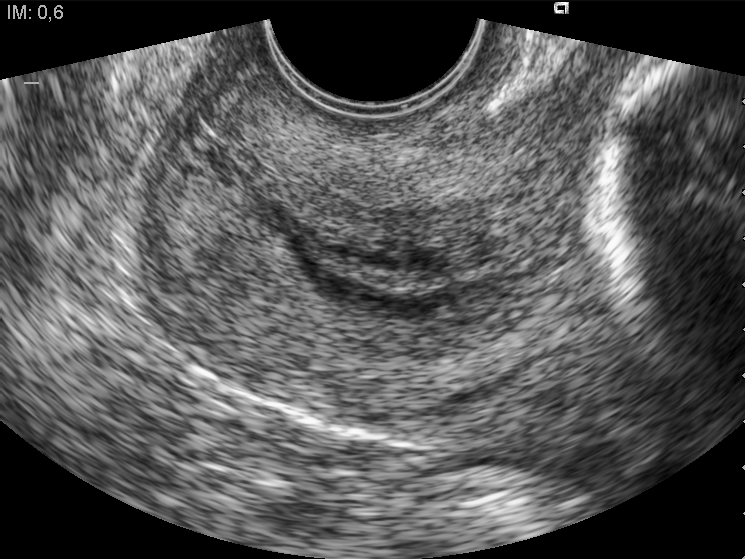
Classify this ultrasound image as one of these — fetal abdomen, fetal brain, fetal femur, fetal thorax, maternal cervix, or other. If it's fetal brain and one of the three standard brain planes (trans-thalamic, trans-cerebellum, trans-ventricular), name which.

Maternal cervix